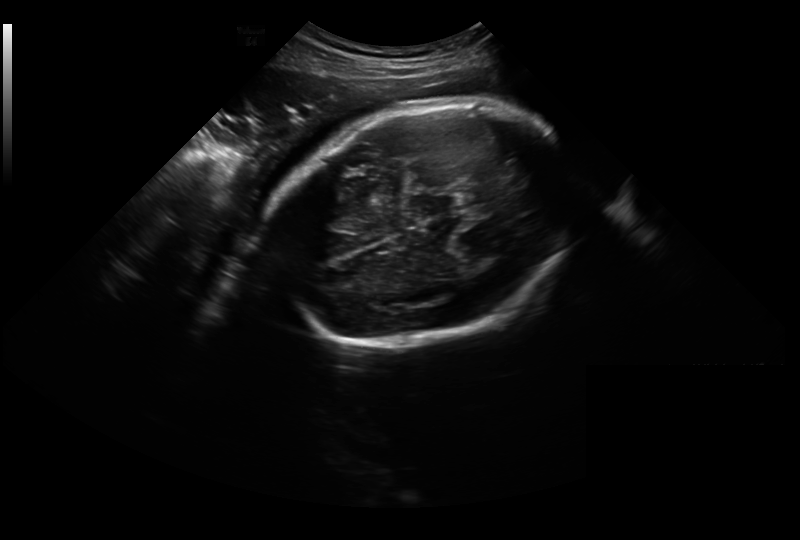
Fetal head ultrasound. Image width: 261.1 mm. Give [x1,y1,x2,y2] bounding boxes for each visible structure among: fetal head, CSP, LV.

Head: [269,102,573,346]